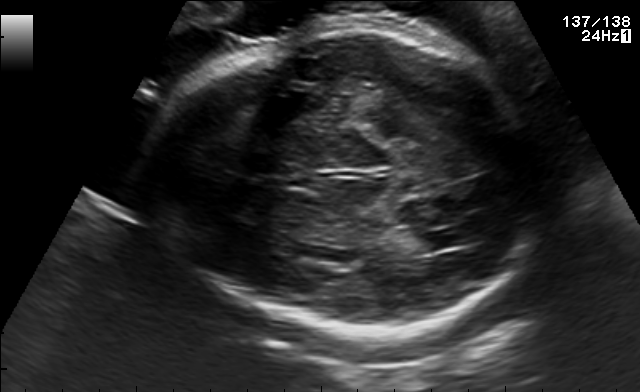
Fetal brain, trans-thalamic plane. Locate the fetal head and, if visible, the cavum septum pellucidum (CSP) and lateral ventricle (LV). Give bounding boxes as [x1,y1,x2,y2].

Head: [145,26,555,333]
Lateral ventricle: [410,224,469,256]